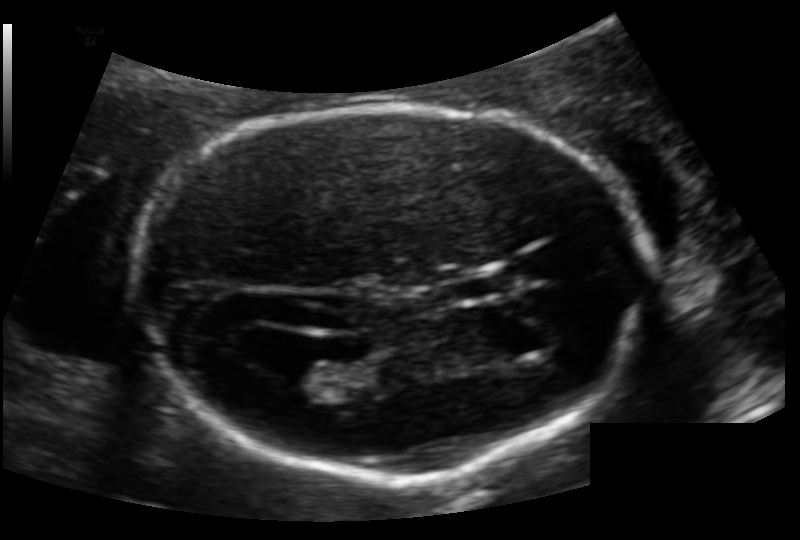
Fetal head ultrasound. Image width: 99.1 mm. Locate the fetal head.

Head: [148,106,646,480]